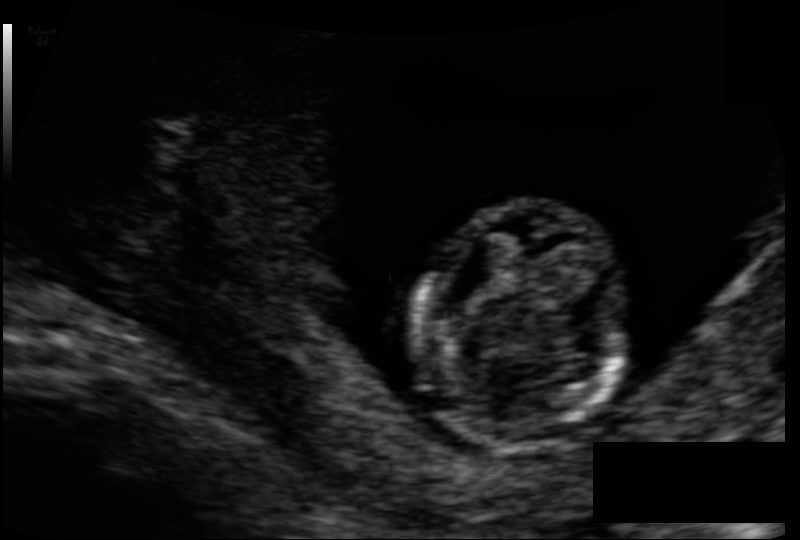
What is the fetal head circumference? Image width is 76.4 mm.

72.5 mm